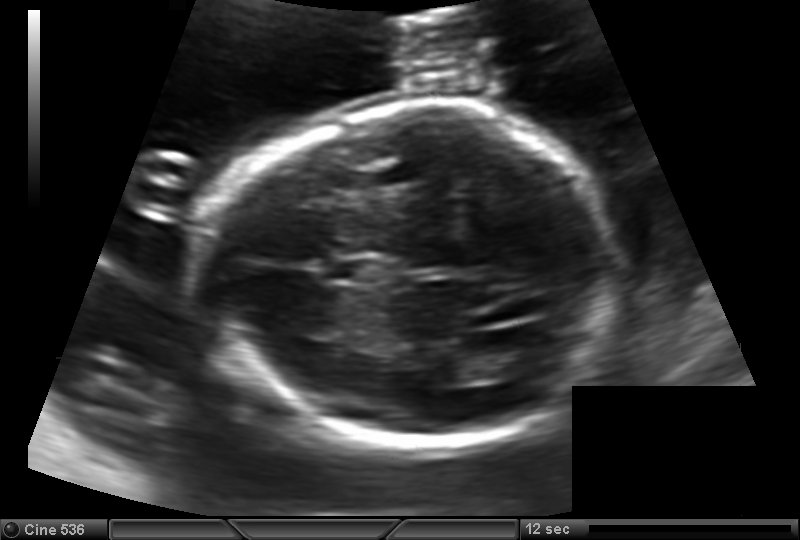
Estimate the fetal head circumference from this 2D ultrasound.

Head circumference: 183.1 mm (image width 115.2 mm).